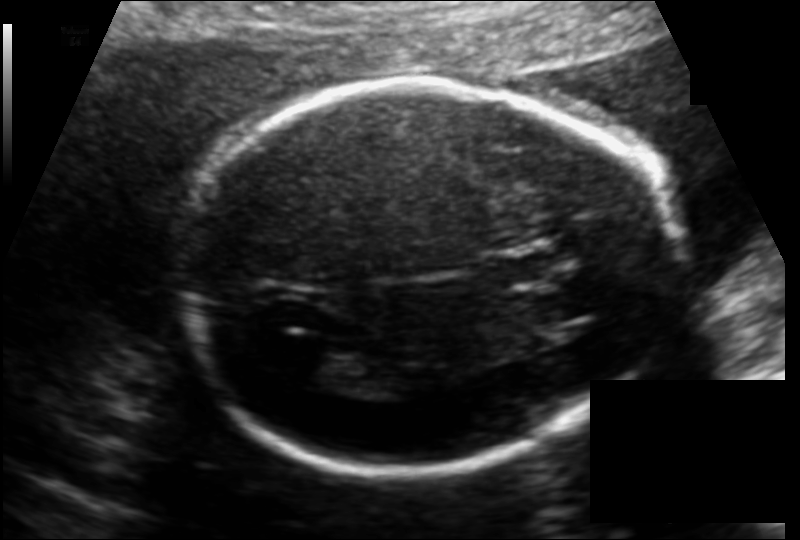
In this fetal head ultrasound, give the bounding box of the lateral ventricle. Image width: 104.3 mm.

[288,339,367,392]